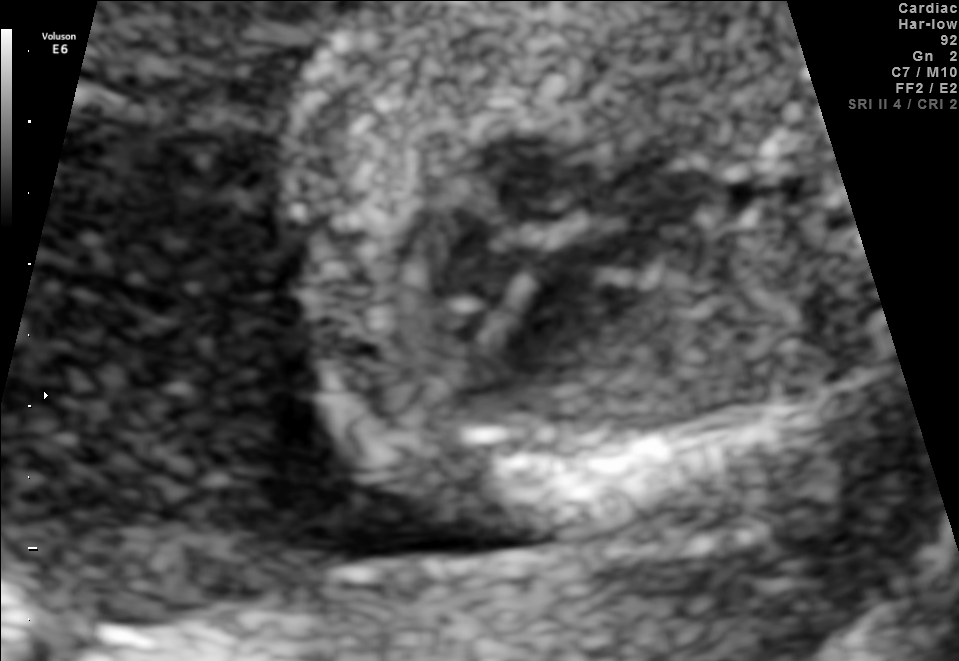
Identify the standard plane in this ultrasound image: fetal abdomen, fetal brain, fetal femur, fetal thorax, maternal cervix, or other. If it's fetal brain and one of the three standard brain planes (trans-thalamic, trans-cerebellum, trans-ventricular), name which.

Fetal thorax